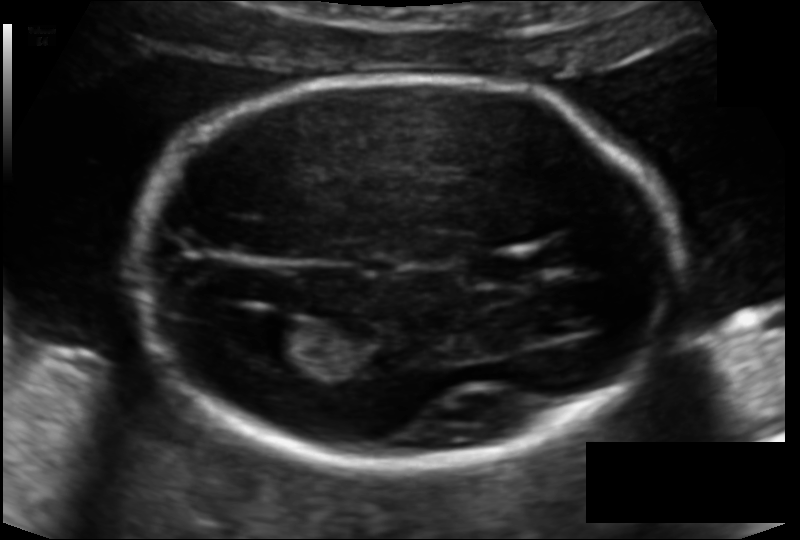
Fetal head ultrasound. Image width: 95.2 mm. Where is the lateral ventricle?

Lateral ventricle bounding box: [231,311,317,366]